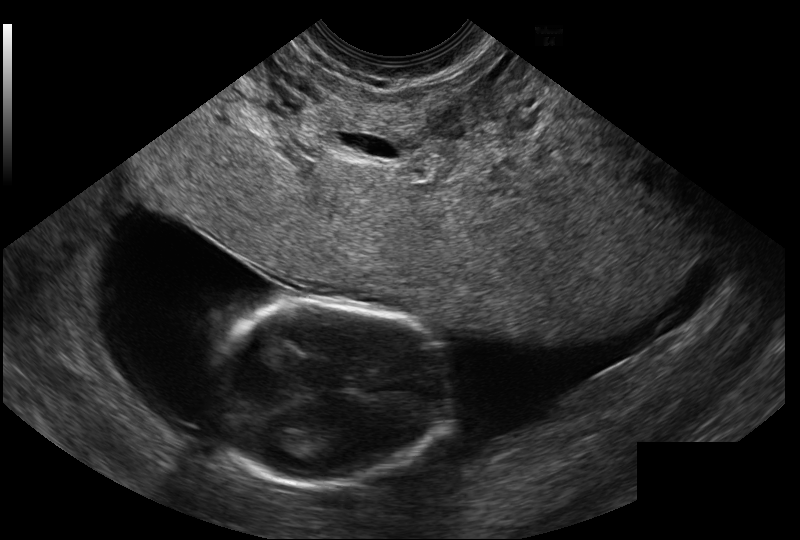
Estimate the fetal head circumference from this 2D ultrasound. Image width: 91.4 mm.

Head circumference: 80.3 mm.